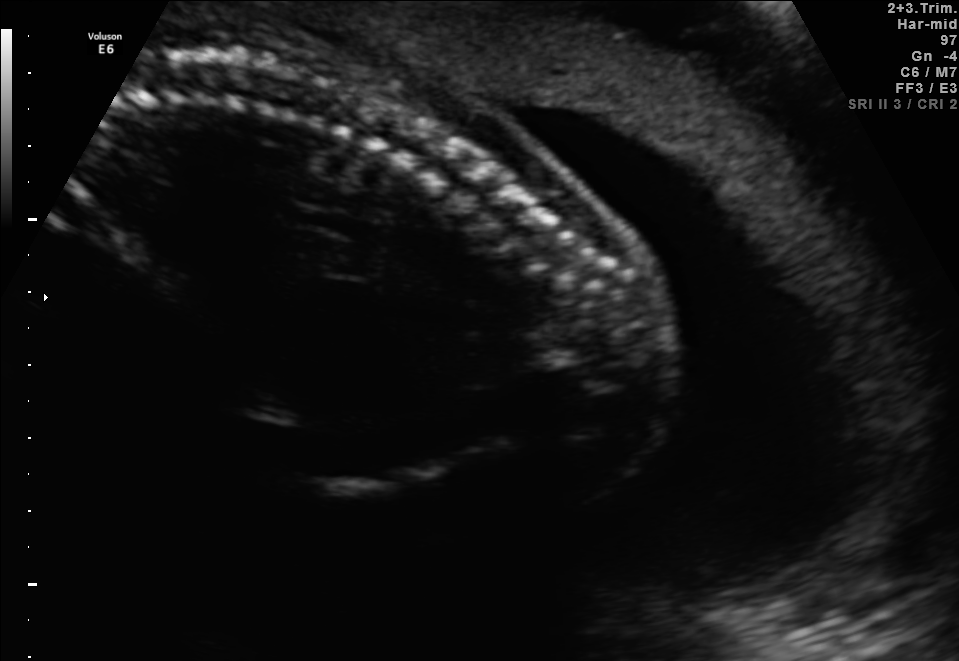
Identify the standard plane in this ultrasound image: fetal abdomen, fetal brain, fetal femur, fetal thorax, maternal cervix, or other. If it's fetal brain and one of the three standard brain planes (trans-thalamic, trans-cerebellum, trans-ventricular), name which.

Other